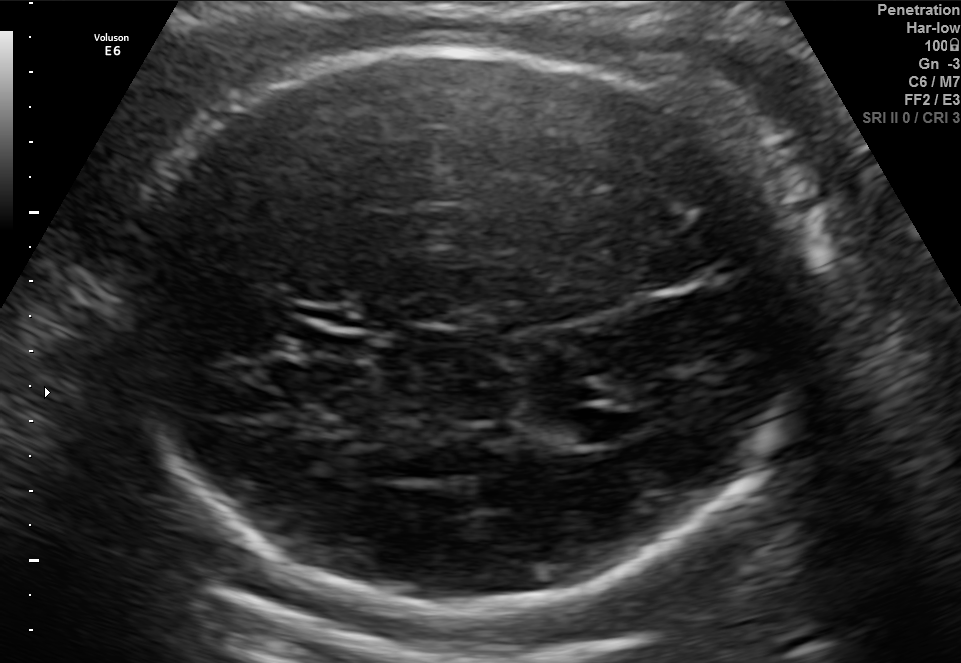
In this fetal brain, trans-ventricular plane, give bounding boxes for the head outline, cavum septum pellucidum (CSP), and lateral ventricle (LV), where visible.

Head: [101,38,832,615]
CSP: [292,294,370,341]
Lateral ventricle: [556,404,626,446]